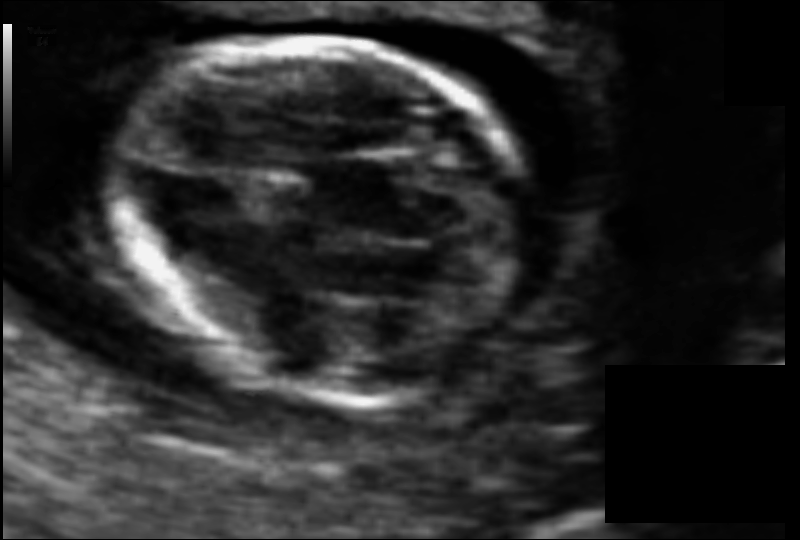
Fetal head ultrasound. Image width: 51.5 mm. Give [x1,y1,x2,y2] bounding boxes for each visible structure among: fetal head, CSP, LV.

Head: [112,39,540,399]